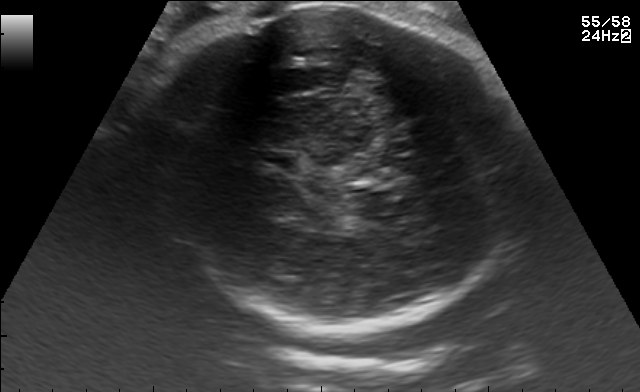
In this fetal brain, trans-thalamic plane, give the bounding box of the fetal head.

[141,3,523,326]